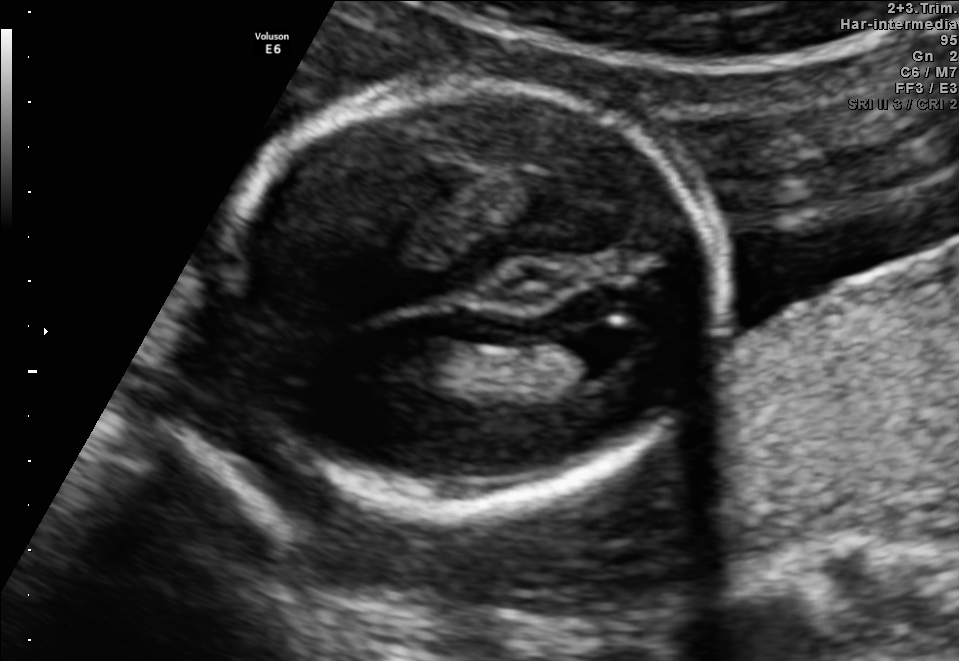
In this fetal brain, trans-ventricular plane, give bounding boxes for the head outline, cavum septum pellucidum (CSP), and lateral ventricle (LV), where visible.

Head: [208,72,735,521]